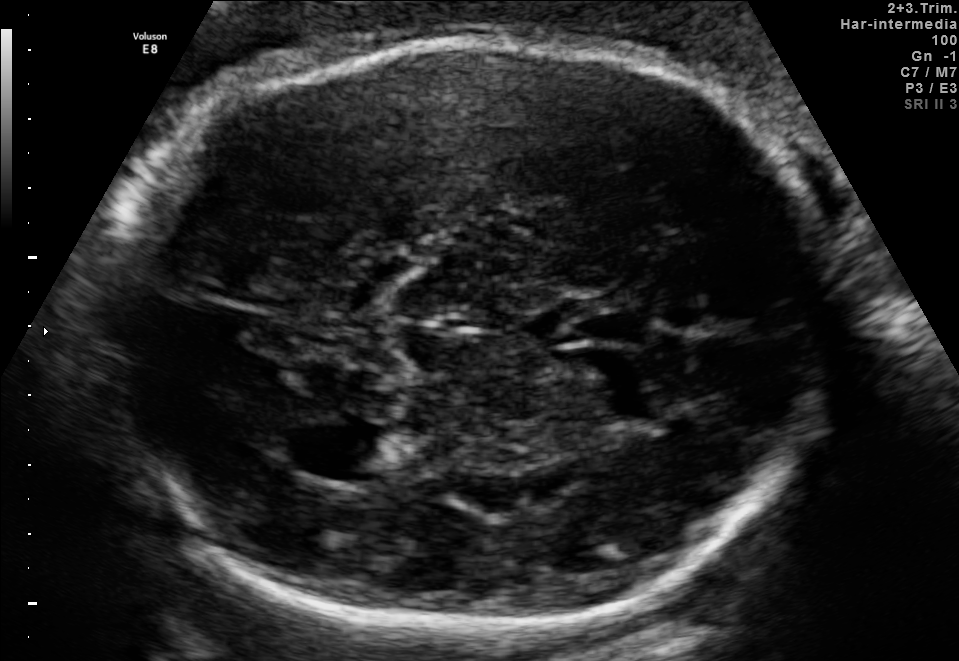
Fetal brain, trans-thalamic plane. Give [x1,y1,x2,y2] bounding boxes for each visible structure among: fetal head, CSP, LV.

Head: [91,37,834,630]
CSP: [539,302,652,352]
Lateral ventricle: [312,423,421,481]